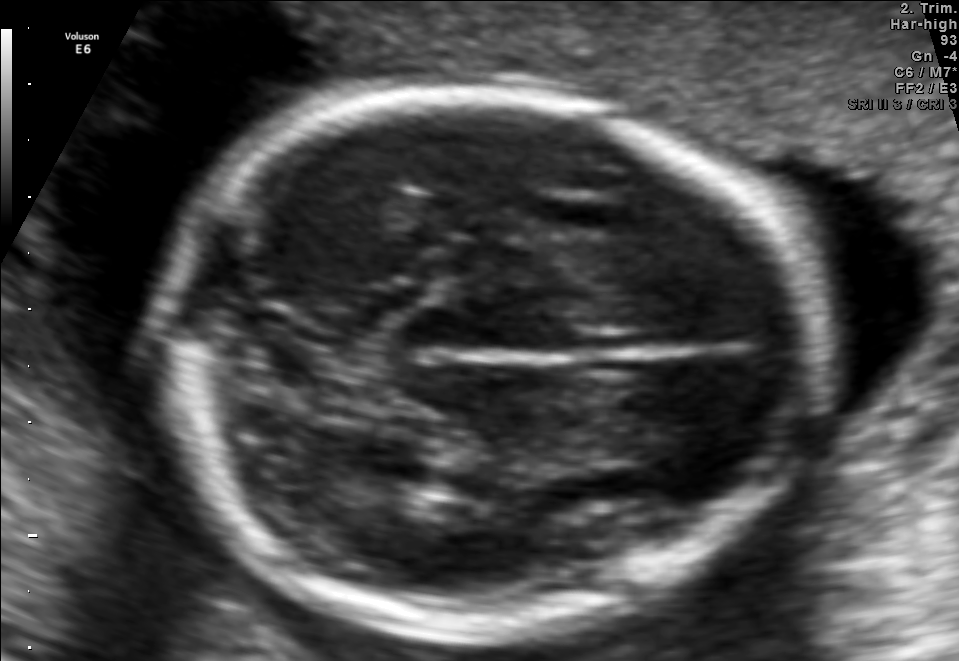
Fetal brain, trans-thalamic plane. Where is the fetal head?

Head bounding box: [149,96,816,631]